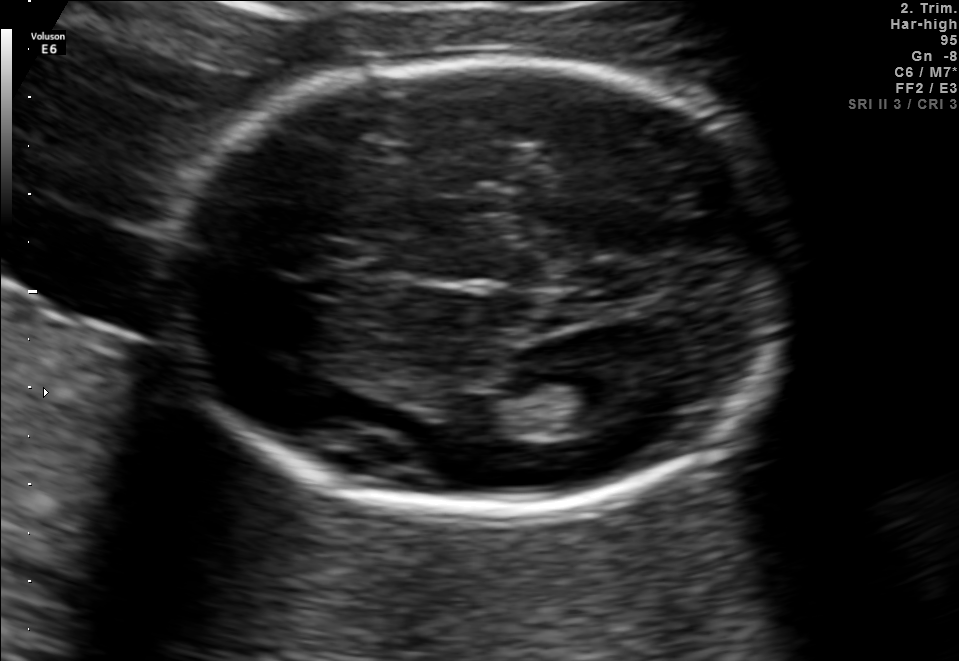
Fetal brain, trans-thalamic plane. Locate the fetal head and, if visible, the cavum septum pellucidum (CSP) and lateral ventricle (LV). Give bounding boxes as [x1,y1,x2,y2].

Head: [161,58,792,513]
Lateral ventricle: [523,363,633,436]